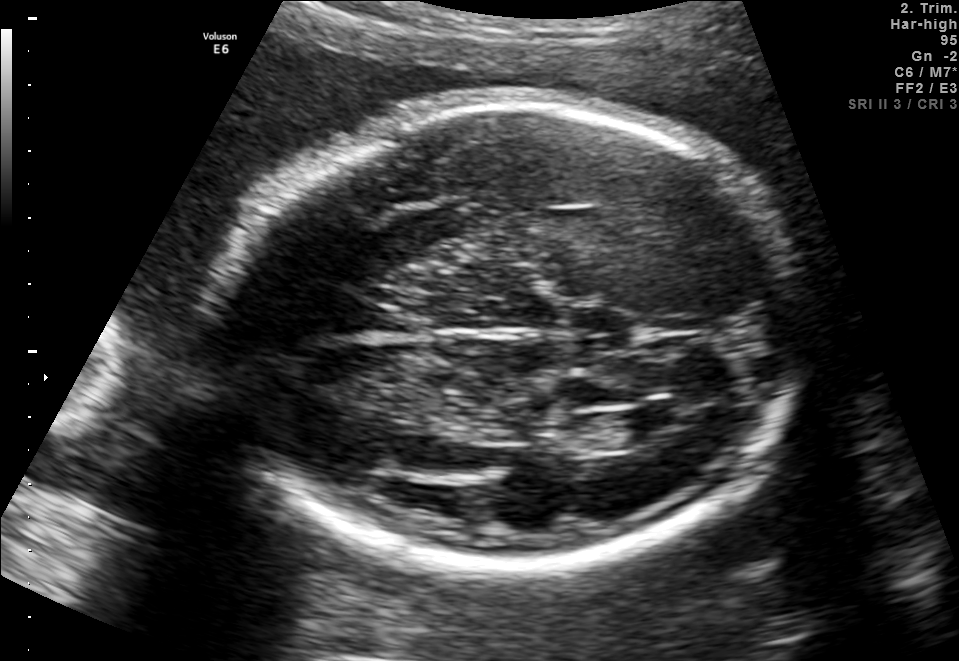
Fetal brain, trans-ventricular plane. Locate the fetal head and, if visible, the cavum septum pellucidum (CSP) and lateral ventricle (LV). Give bounding boxes as [x1,y1,x2,y2].

Head: [203,100,820,573]
Lateral ventricle: [613,398,683,447]